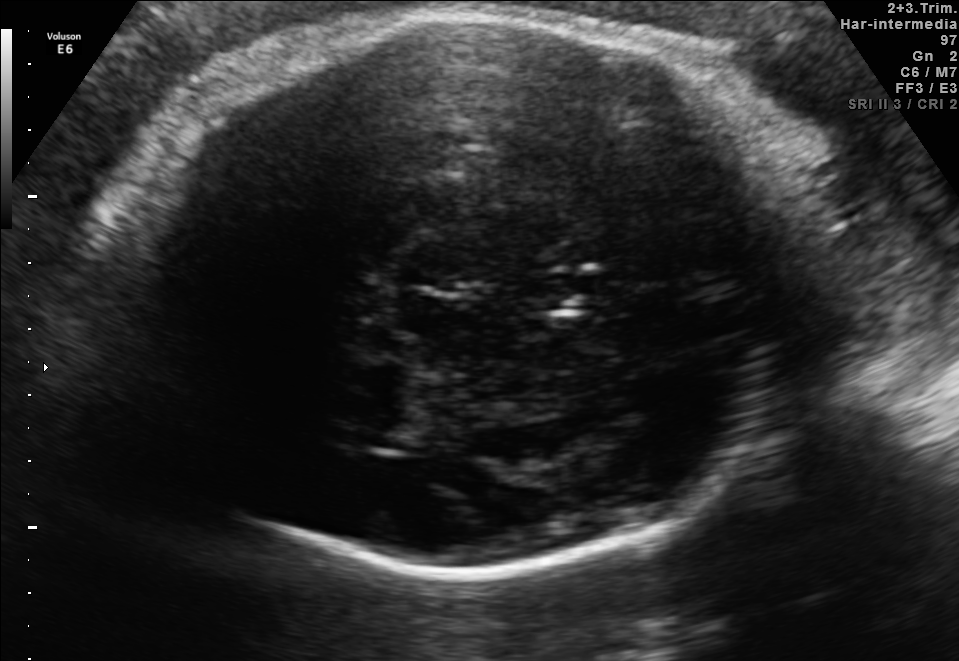
Fetal brain, trans-thalamic plane. Where is the fetal head?

Head bounding box: [89,14,818,567]